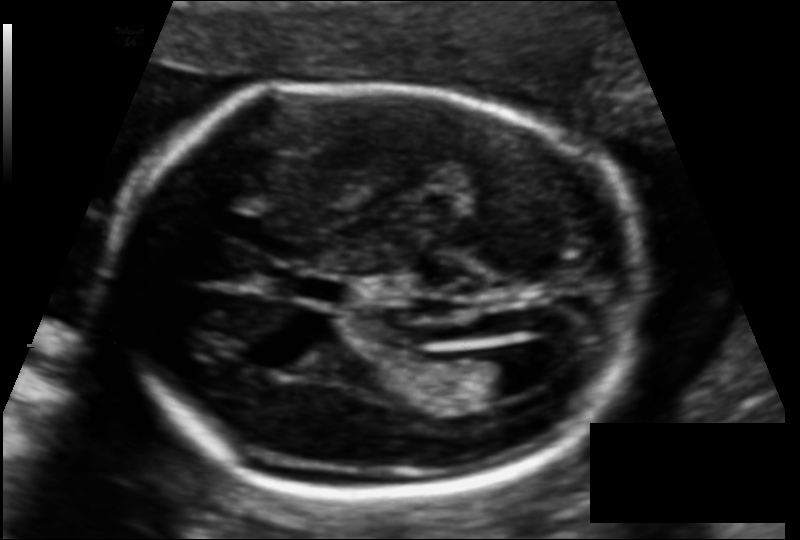
From this fetal ultrasound, estimate the head circumference (image width 92.4 mm).

Head circumference: 177.0 mm.